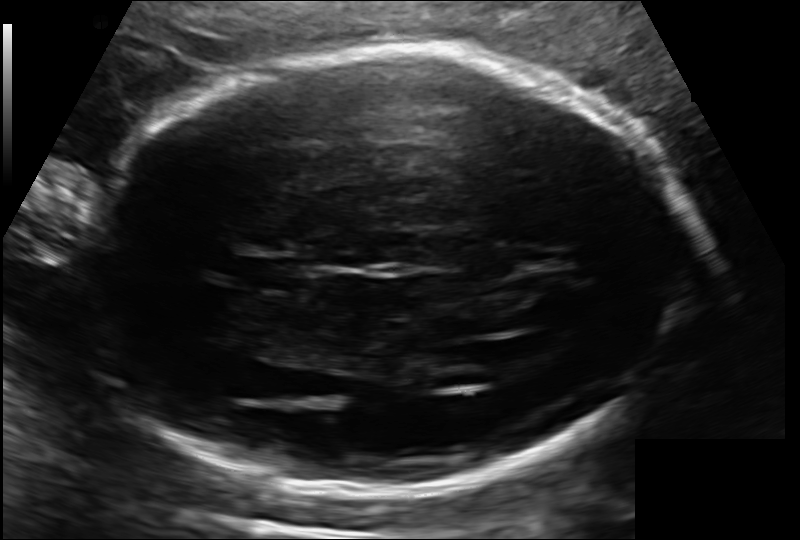
What is the fetal head circumference? Image width is 114.4 mm.

249.5 mm